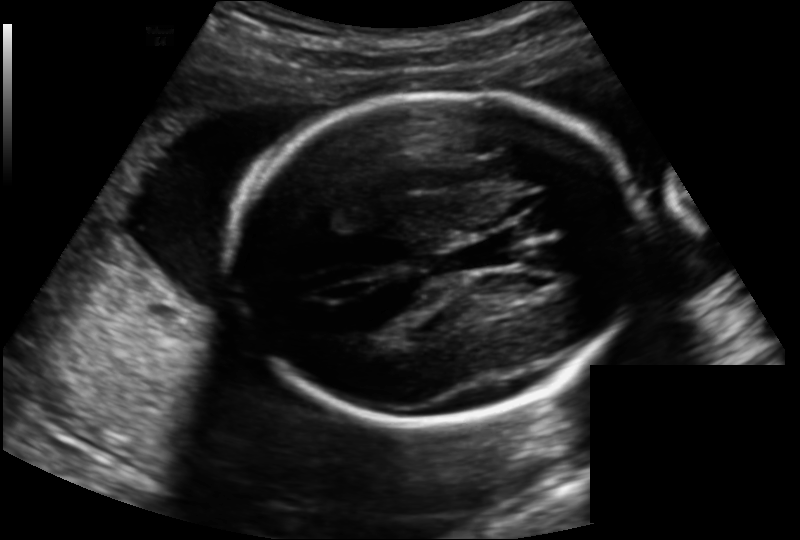
Estimate the fetal head circumference from this 2D ultrasound.

Head circumference: 196.5 mm (image width 130.7 mm).